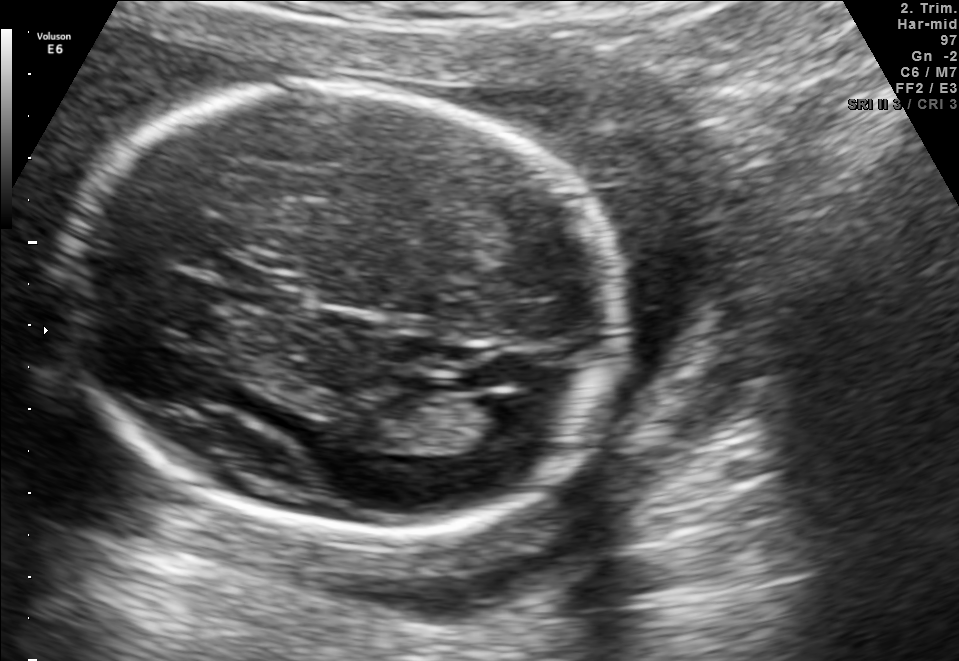
In this fetal brain, trans-ventricular plane, give the bounding box of the cavum septum pellucidum.

[229,265,305,315]